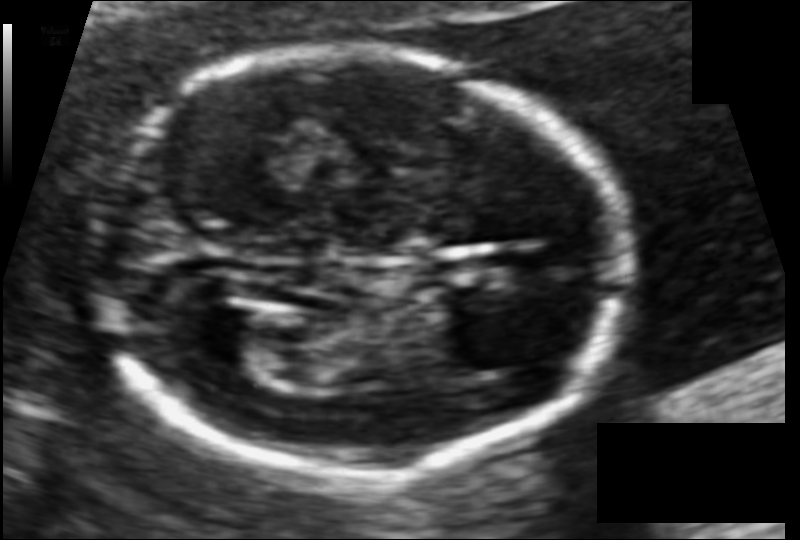
In this fetal head ultrasound, give the bounding box of the fetal head. Image width: 69.9 mm.

[96,49,619,475]